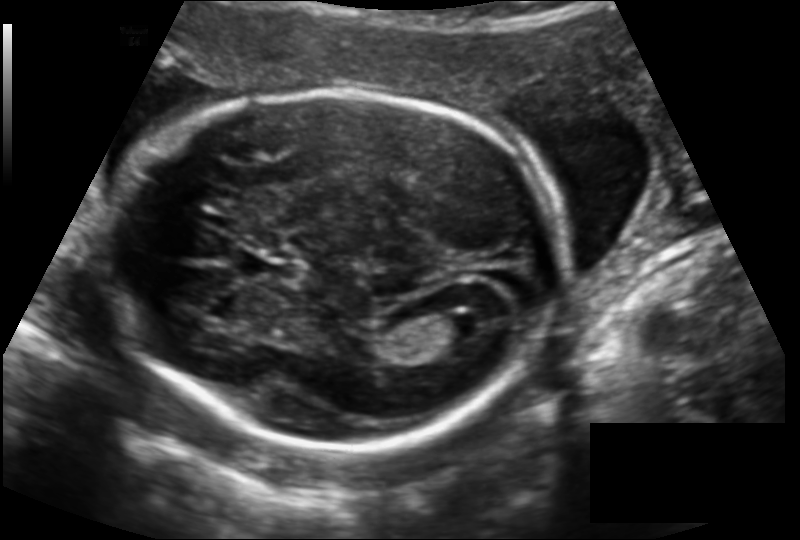
Fetal head ultrasound. Image width: 113.5 mm. Where is the cavum septum pellucidum?

CSP bounding box: [244,251,304,287]